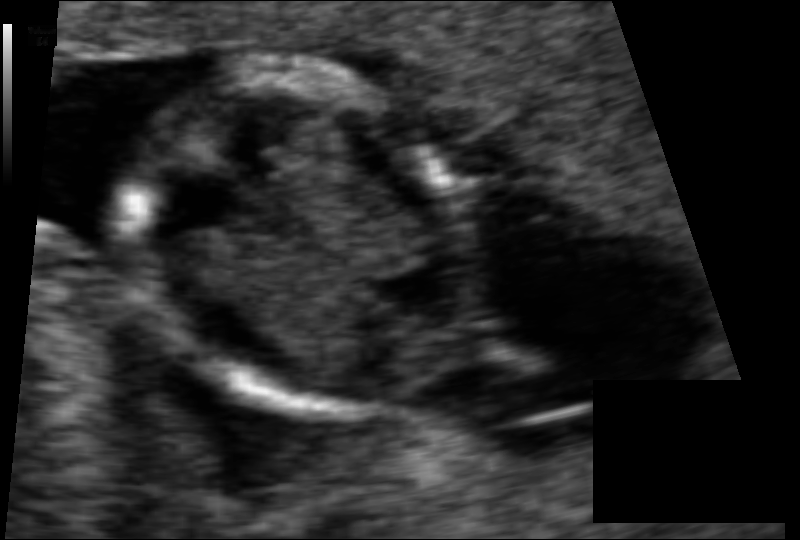
In this fetal head ultrasound, give the bounding box of the fetal head. Image width: 52.2 mm.

[126,72,481,421]